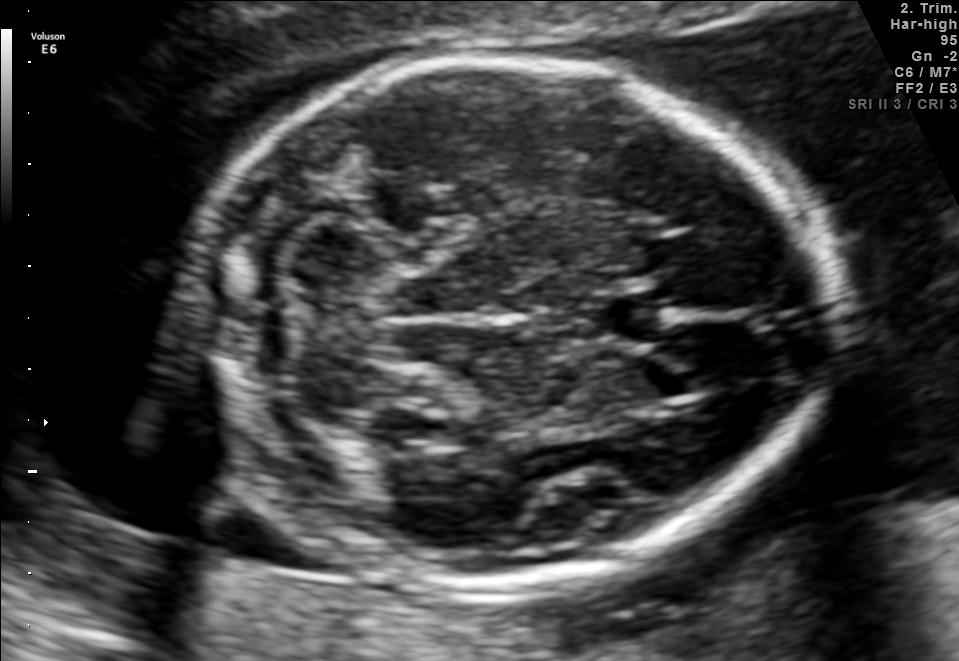
Fetal brain, trans-cerebellum plane. Where is the fetal head?

Head bounding box: [180,60,829,589]